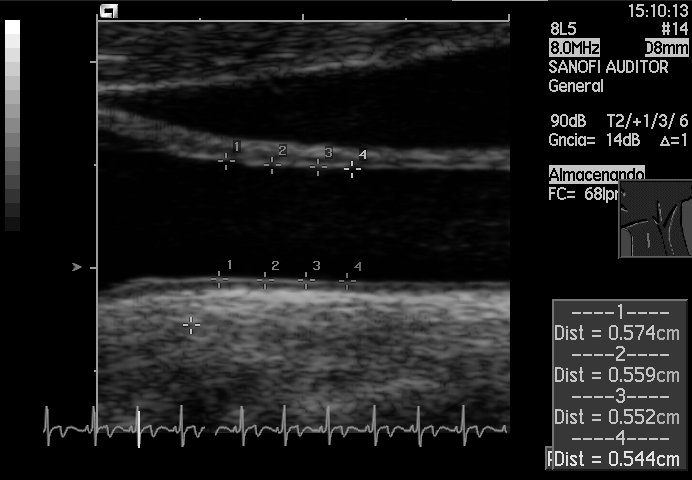
Classify this ultrasound image as one of these — fetal abdomen, fetal brain, fetal femur, fetal thorax, maternal cervix, or other. If it's fetal brain and one of the three standard brain planes (trans-thalamic, trans-cerebellum, trans-ventricular), name which.

Other